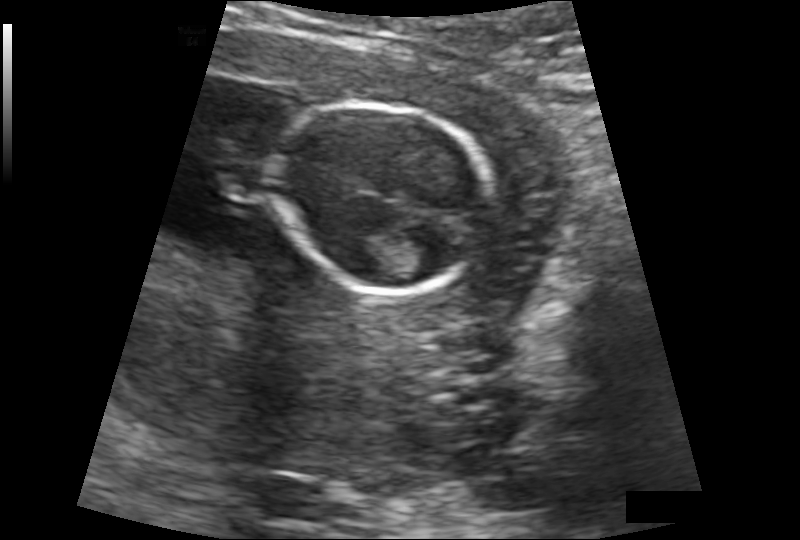
Fetal head ultrasound. Image width: 105.8 mm. Locate the fetal head.

Head: [274,105,492,291]